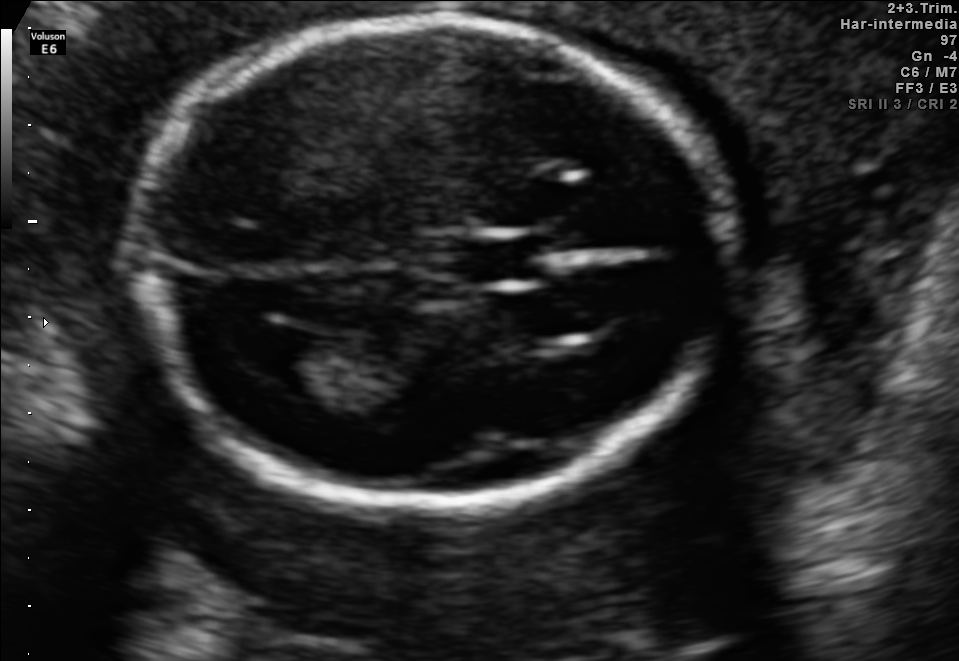
Fetal brain, trans-ventricular plane. Where is the lateral ventricle?

Lateral ventricle bounding box: [225,312,330,390]